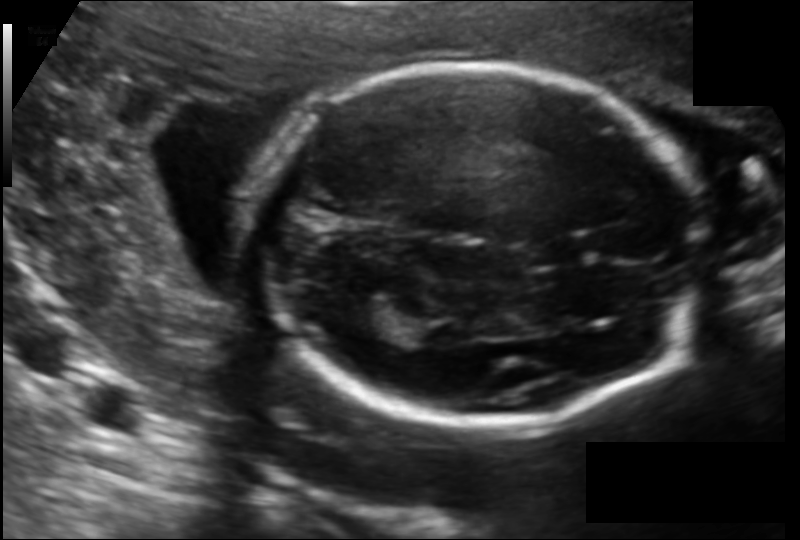
What is the fetal head circumference? Image width is 103.2 mm.

170.3 mm